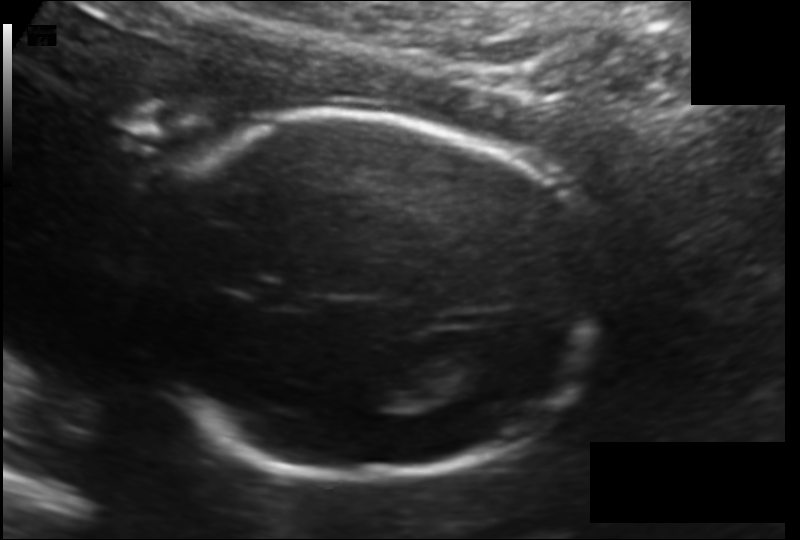
Fetal head ultrasound. Image width: 107.8 mm. Give [x1,y1,x2,y2] bounding boxes for each visible structure among: fetal head, CSP, LV.

Head: [133,112,598,480]